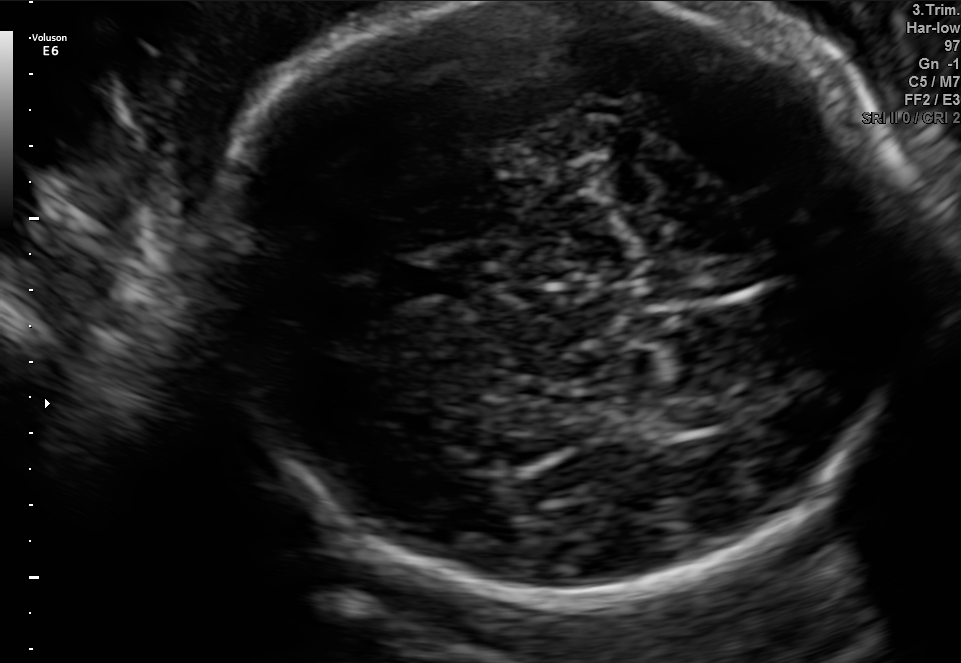
Fetal brain, trans-thalamic plane. Locate the fetal head.

Head: [217,1,910,588]